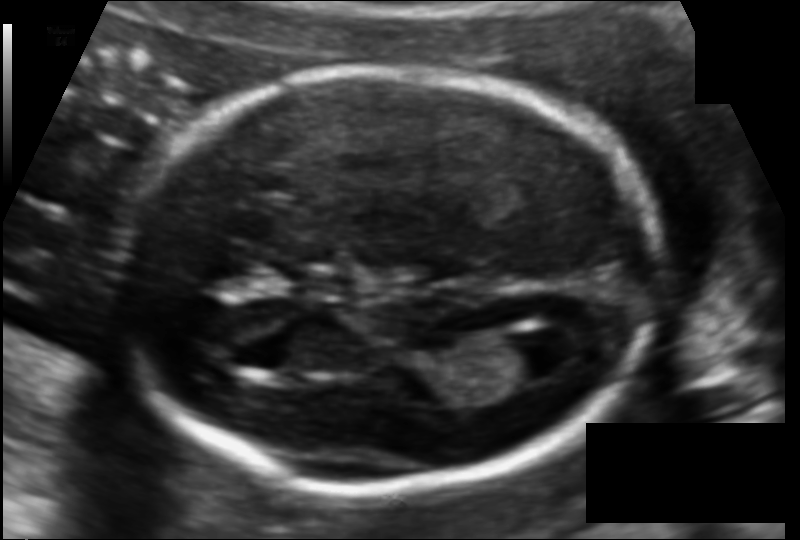
Fetal head ultrasound. Image width: 85.9 mm. Where is the fetal head?

Head bounding box: [113,70,660,488]